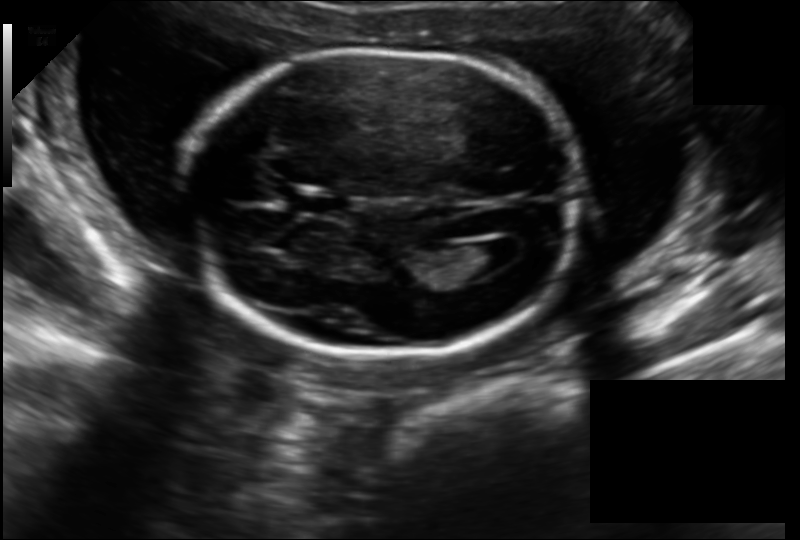
From this fetal ultrasound, estimate the head circumference (image width 125.8 mm).

Head circumference: 180.4 mm.